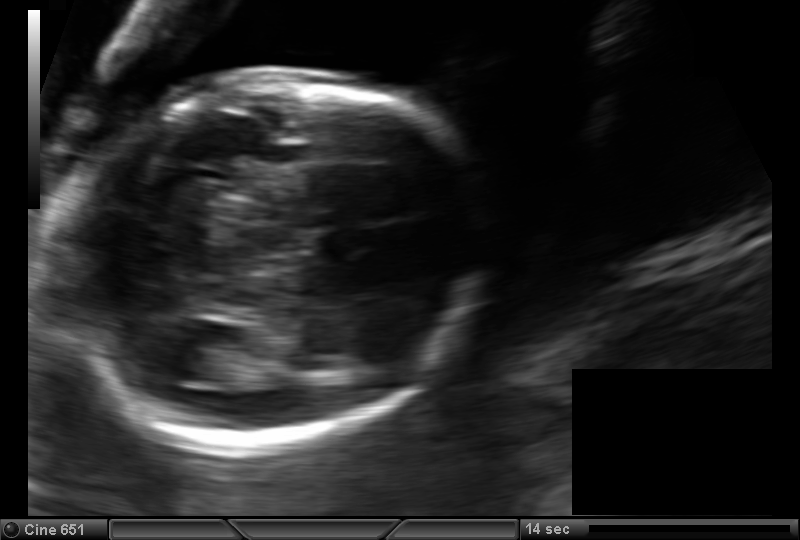
Fetal head ultrasound. Image width: 106.1 mm. Give [x1,y1,x2,y2] bounding boxes for each visible structure among: fetal head, CSP, LV.

Head: [56,82,482,450]